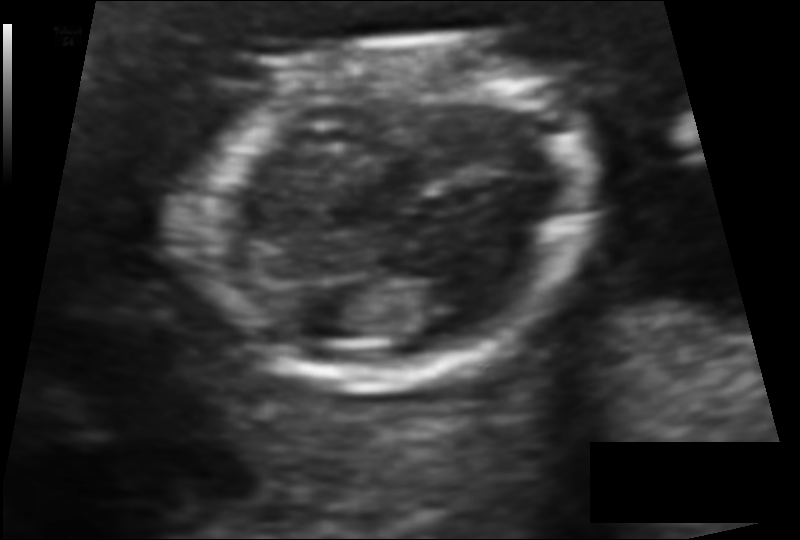
Fetal head ultrasound. Image width: 72.9 mm. Give [x1,y1,x2,y2] bounding boxes for each visible structure among: fetal head, CSP, LV.

Head: [203,40,591,389]